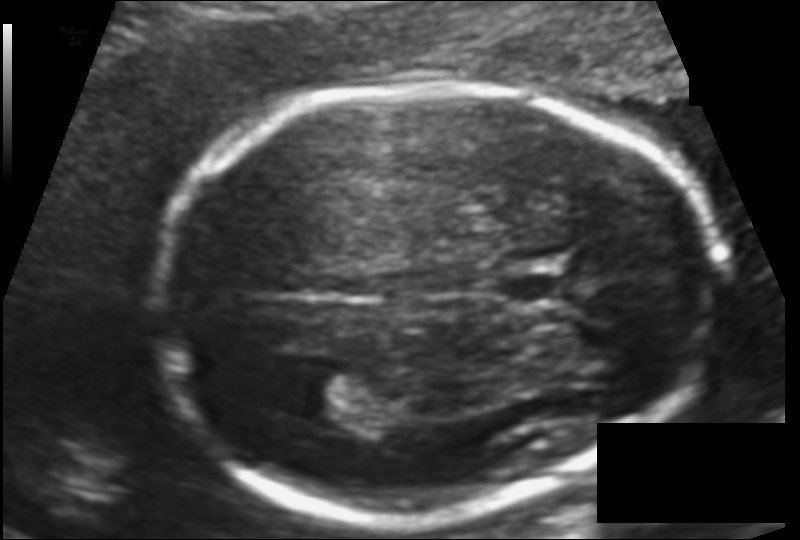
Fetal head ultrasound. Image width: 87.8 mm. Give [x1,y1,x2,y2] bounding boxes for each visible structure among: fetal head, CSP, LV.

Head: [152,84,717,521]
CSP: [501,269,574,307]
Lateral ventricle: [282,365,367,423]